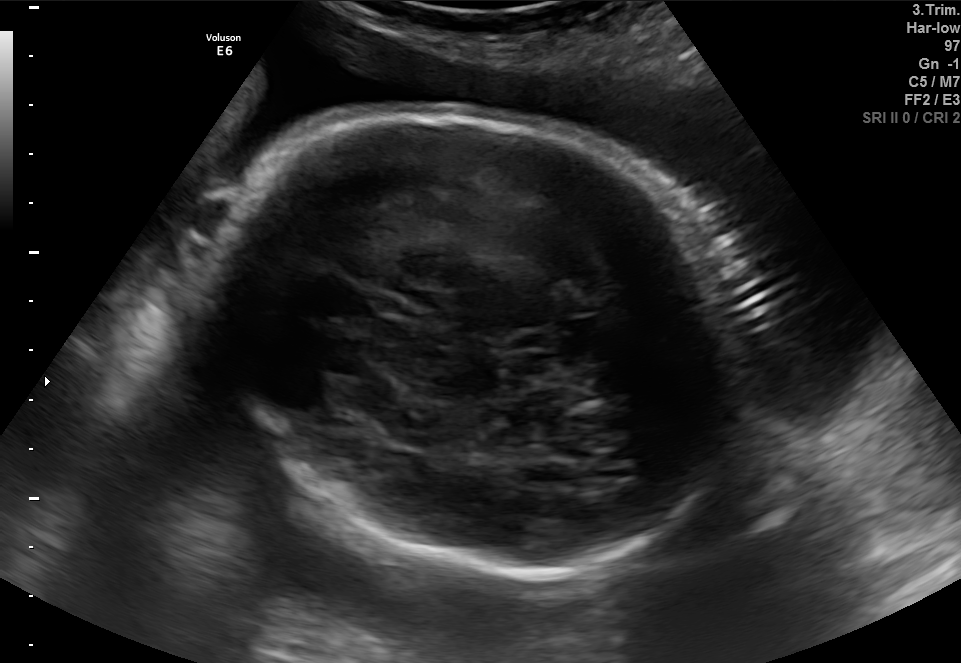
This is a 2D ultrasound frame. Does it show fetal abdomen, fetal brain, fetal femur, fetal thorax, maternal cervix, or other? If it's fetal brain and one of the three standard brain planes (trans-thalamic, trans-cerebellum, trans-ventricular), name which.

Fetal brain (trans-thalamic plane)